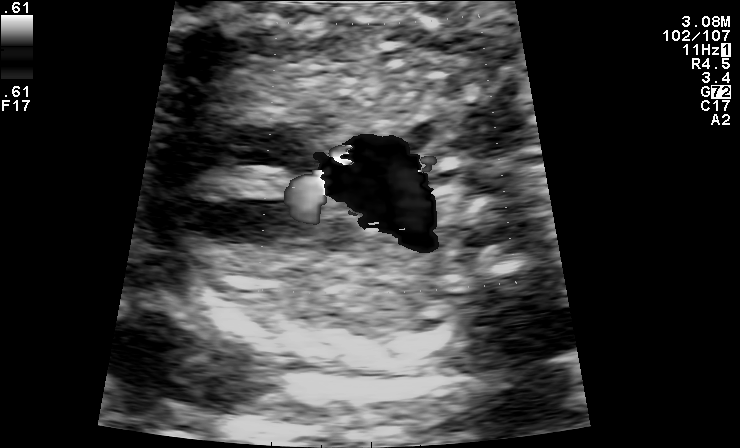
Which standard ultrasound plane is shown: fetal abdomen, fetal brain, fetal femur, fetal thorax, maternal cervix, or other? If it's fetal brain and one of the three standard brain planes (trans-thalamic, trans-cerebellum, trans-ventricular), name which.

Other